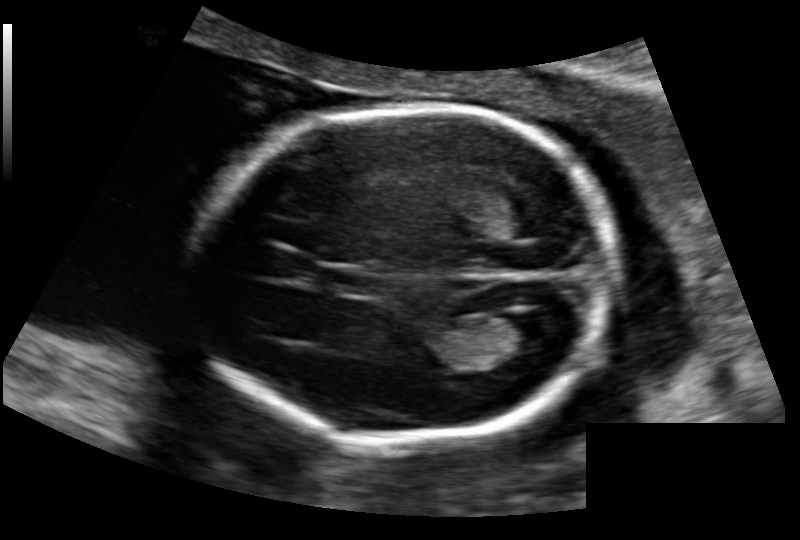
Fetal head ultrasound. Image width: 108.9 mm. Where is the lateral ventricle?

Lateral ventricle bounding box: [491,311,558,356]